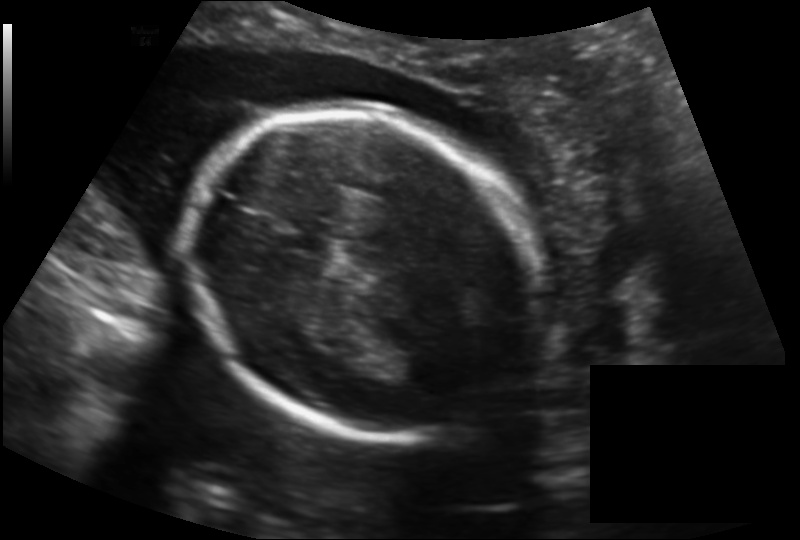
Fetal head ultrasound. Image width: 131.3 mm. Where is the fetal head?

Head bounding box: [189,106,537,440]